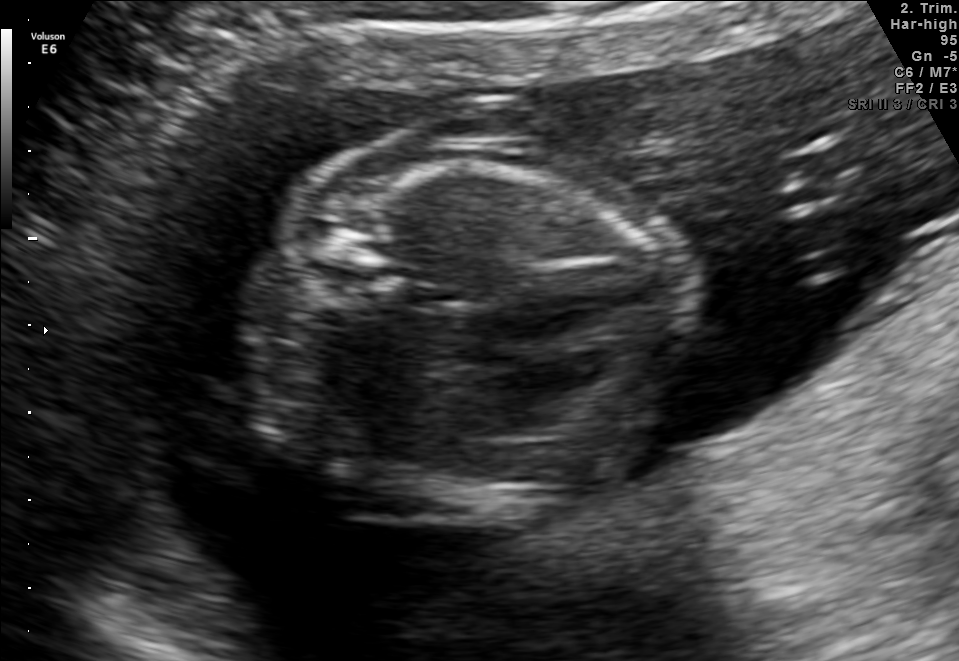
Identify the standard plane in this ultrasound image: fetal abdomen, fetal brain, fetal femur, fetal thorax, maternal cervix, or other. If it's fetal brain and one of the three standard brain planes (trans-thalamic, trans-cerebellum, trans-ventricular), name which.

Fetal thorax